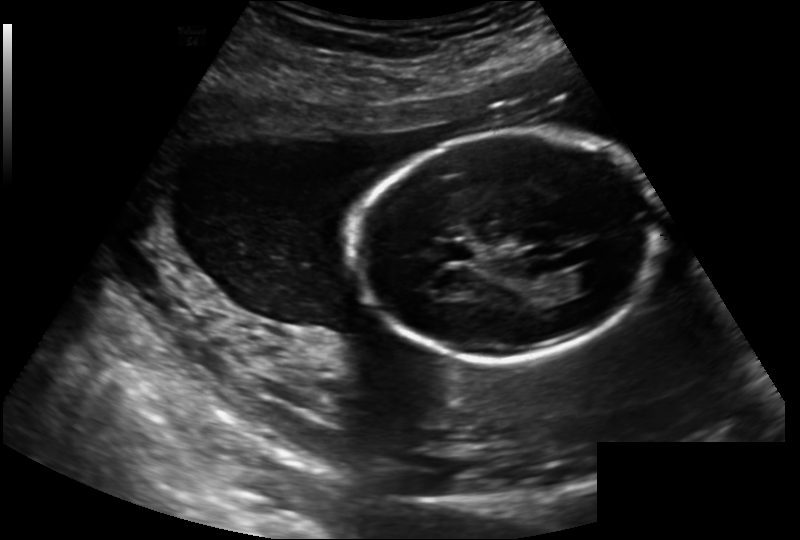
Fetal head ultrasound. Image width: 161.7 mm. Locate the lateral ventricle.

Lateral ventricle: [559,262,606,298]